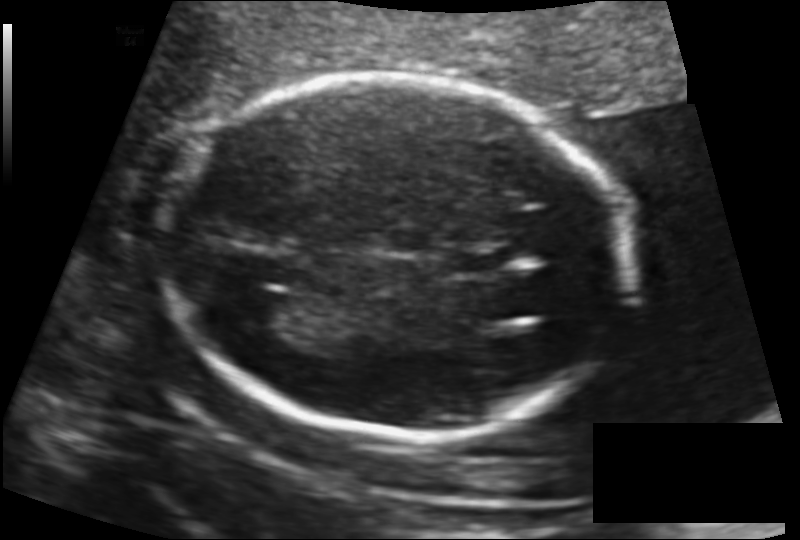
From this fetal ultrasound, estimate the head circumference (image width 104.1 mm).

Head circumference: 175.8 mm.